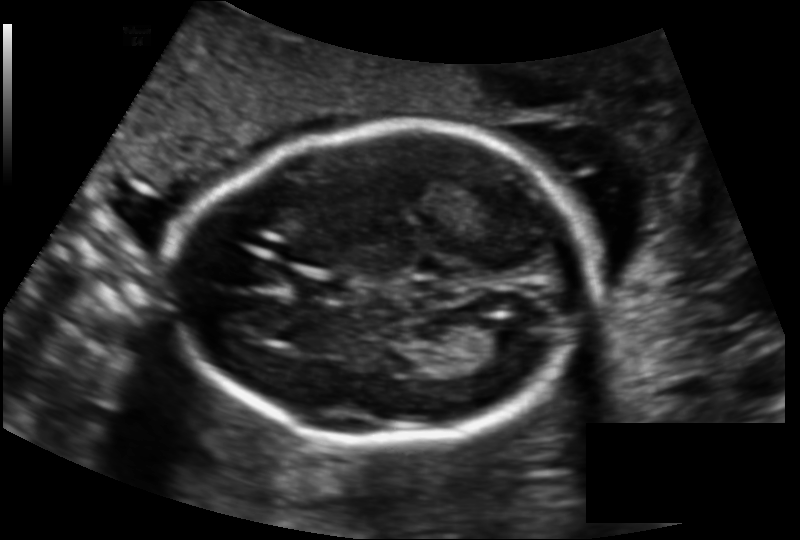
In this fetal head ultrasound, give bounding boxes for the head outline, cavum septum pellucidum (CSP), and lateral ventricle (LV), where visible. Image width: 109.7 mm.

Head: [177,124,593,444]
CSP: [297,272,351,303]
Lateral ventricle: [469,315,532,364]